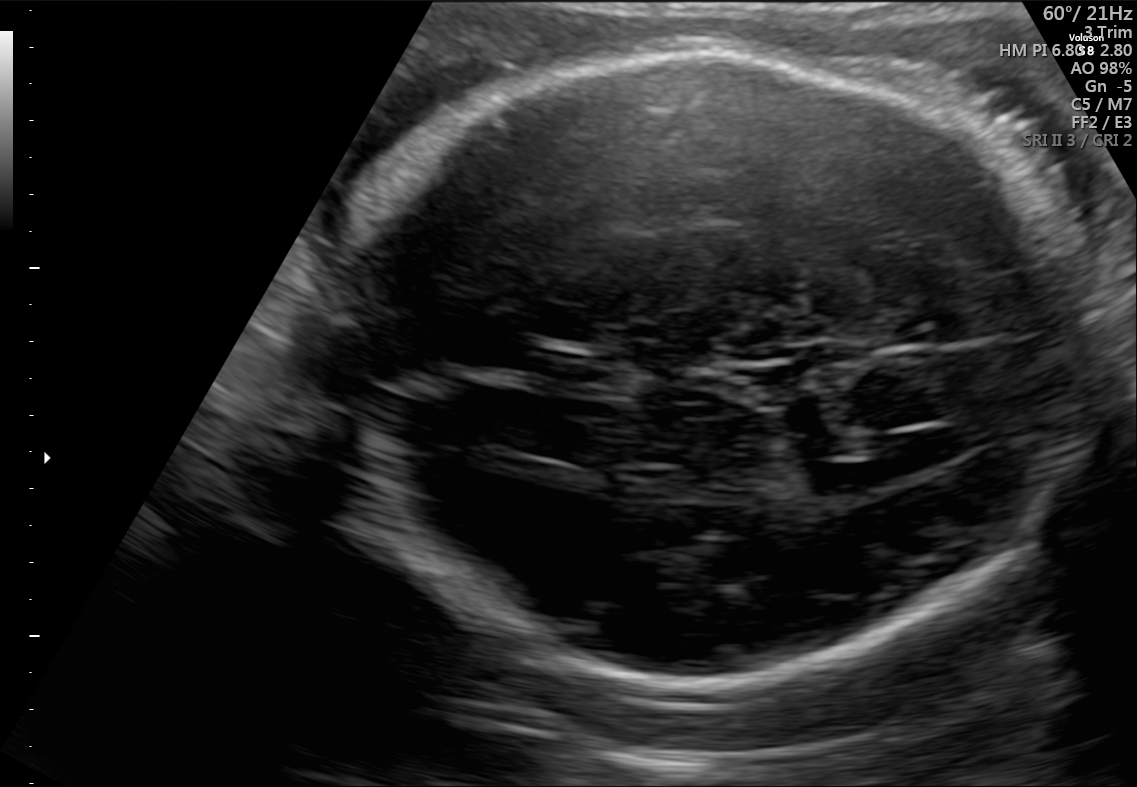
Classify this ultrasound image as one of these — fetal abdomen, fetal brain, fetal femur, fetal thorax, maternal cervix, or other. If it's fetal brain and one of the three standard brain planes (trans-thalamic, trans-cerebellum, trans-ventricular), name which.

Fetal brain (trans-ventricular plane)